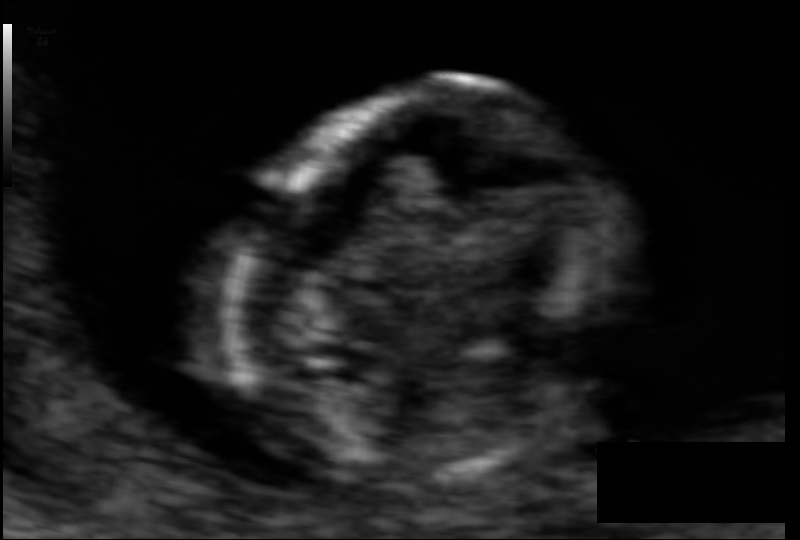
What is the fetal head circumference? Image width is 44.4 mm.

69.9 mm